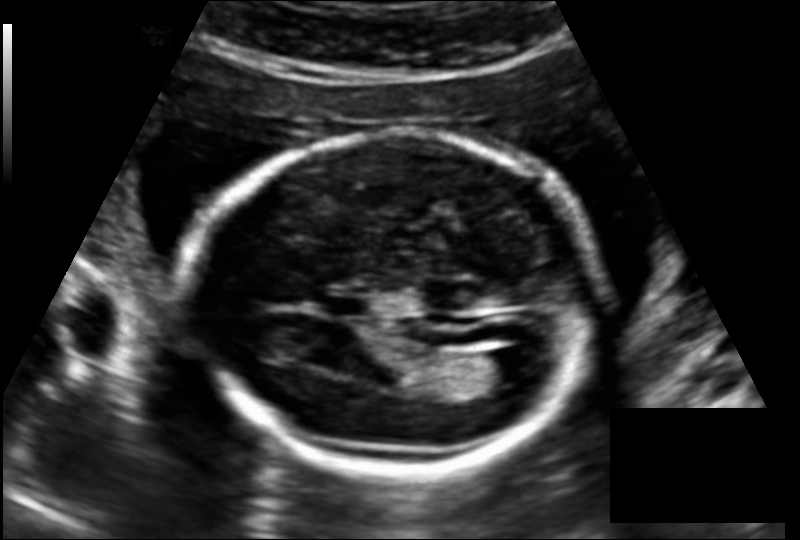
Fetal head ultrasound. Image width: 115.9 mm. Where is the cavum septum pellucidum?

CSP bounding box: [322,295,368,318]